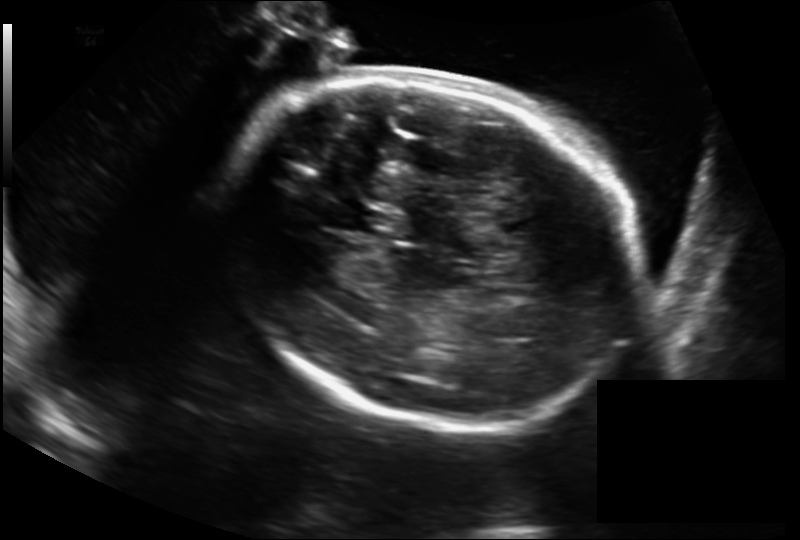
From this fetal ultrasound, estimate the head circumference (image width 169.0 mm).

Head circumference: 260.8 mm.